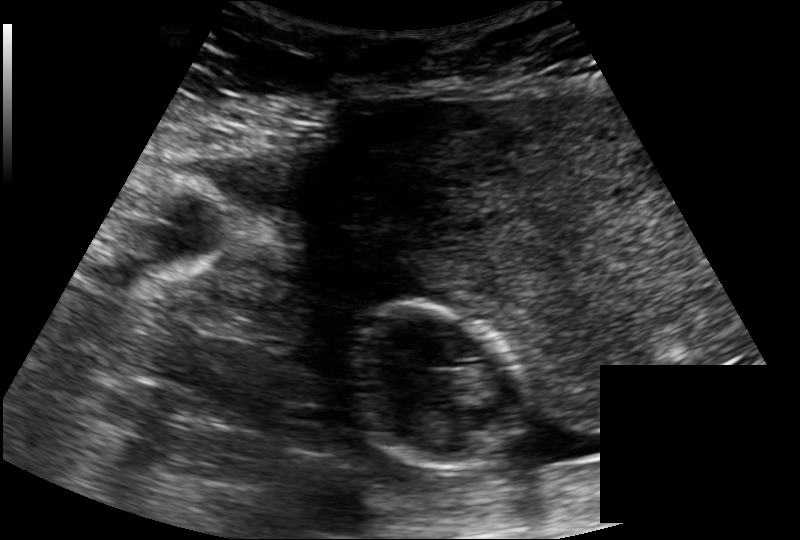
In this fetal head ultrasound, give bounding boxes for the head outline, cavum septum pellucidum (CSP), and lateral ventricle (LV), where visible. Image width: 136.5 mm.

Head: [345,302,516,470]